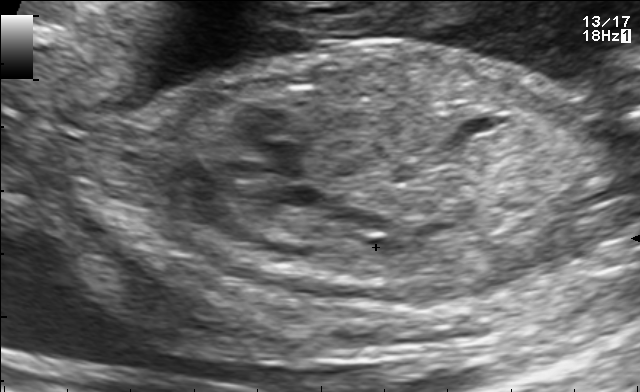
This is a 2D ultrasound frame. Does it show fetal abdomen, fetal brain, fetal femur, fetal thorax, maternal cervix, or other? If it's fetal brain and one of the three standard brain planes (trans-thalamic, trans-cerebellum, trans-ventricular), name which.

Other